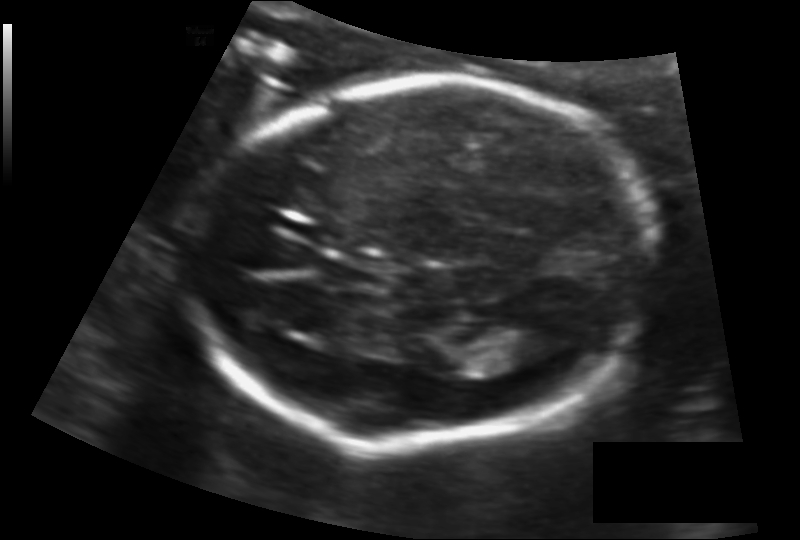
In this fetal head ultrasound, give the bounding box of the fetal head. Image width: 100.0 mm.

[188,83,654,446]